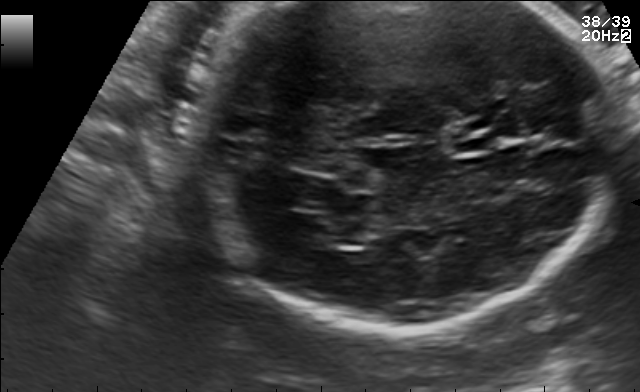
In this fetal brain, trans-cerebellum plane, give the bounding box of the lateral ventricle.

[301,215,366,246]